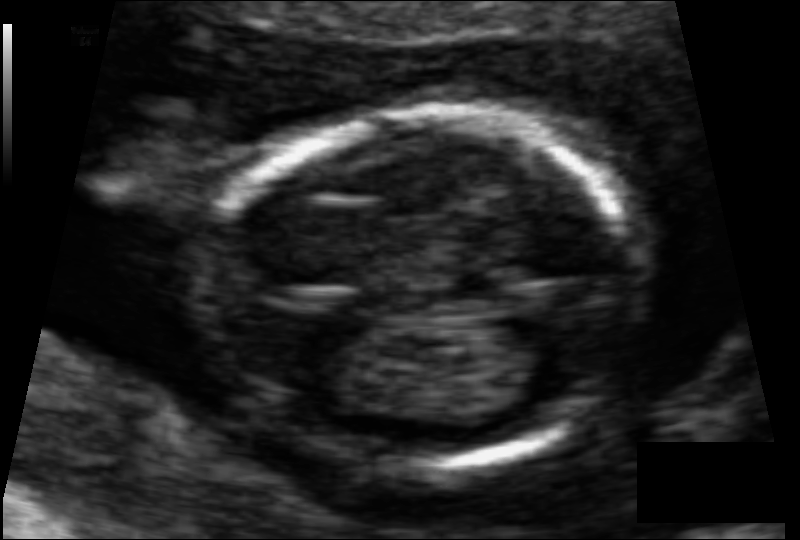
Estimate the fetal head circumference from this 2D ultrasound.

Head circumference: 84.1 mm (image width 52.3 mm).